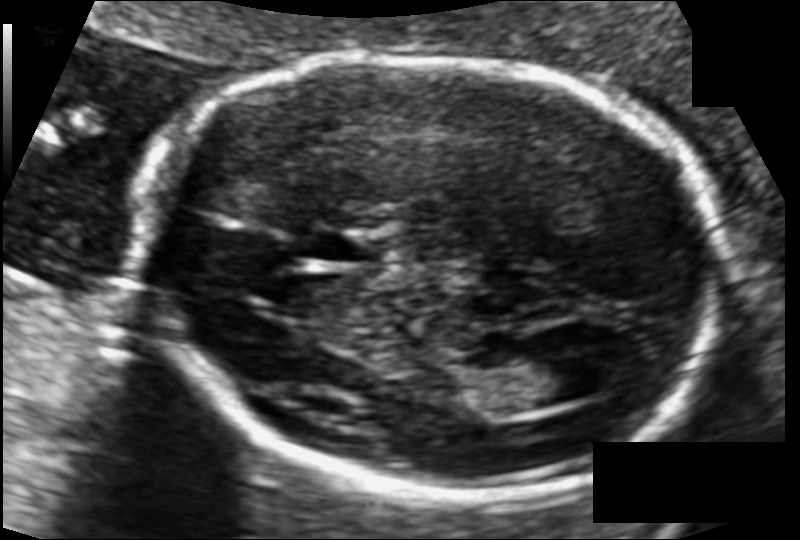
Estimate the fetal head circumference from this 2D ultrasound.

Head circumference: 172.0 mm (image width 81.0 mm).